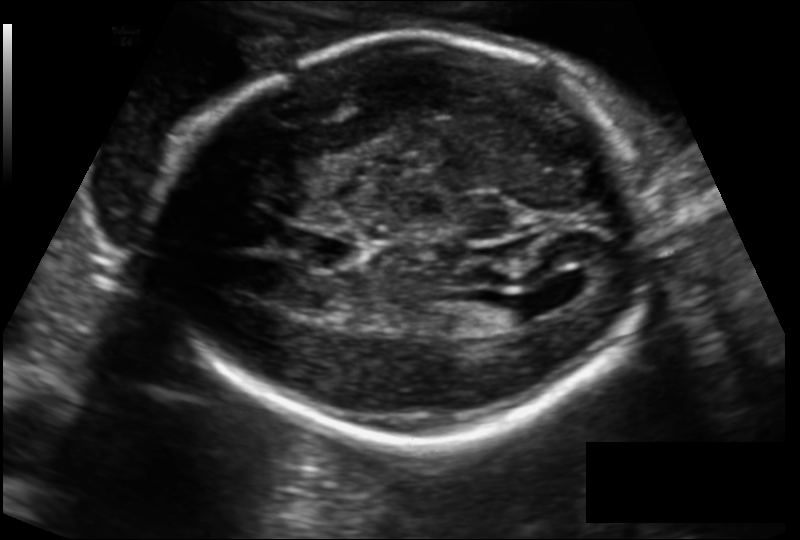
Fetal head ultrasound. Image width: 119.5 mm. Where is the lateral ventricle?

Lateral ventricle bounding box: [470,292,532,333]